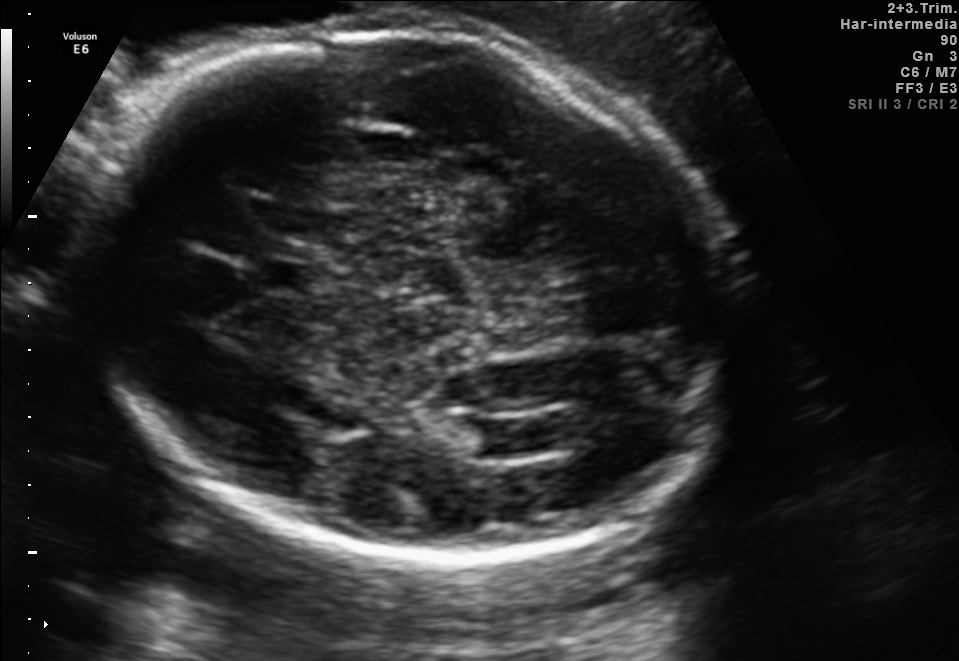
Fetal brain, trans-ventricular plane. Where is the lateral ventricle?

Lateral ventricle bounding box: [470,410,566,458]